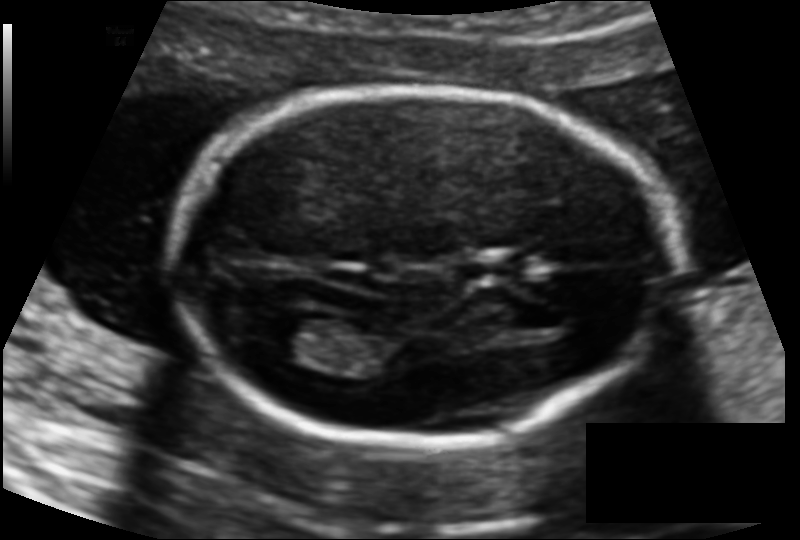
What is the fetal head circumference? Image width is 91.5 mm.

158.8 mm